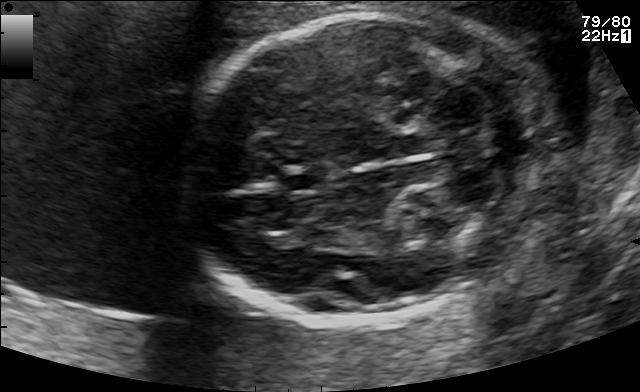
Fetal brain, trans-cerebellum plane. Locate the fetal head and, if visible, the cavum septum pellucidum (CSP) and lateral ventricle (LV). Give bounding boxes as [x1,y1,x2,y2].

Head: [180,12,558,321]
CSP: [277,165,332,196]